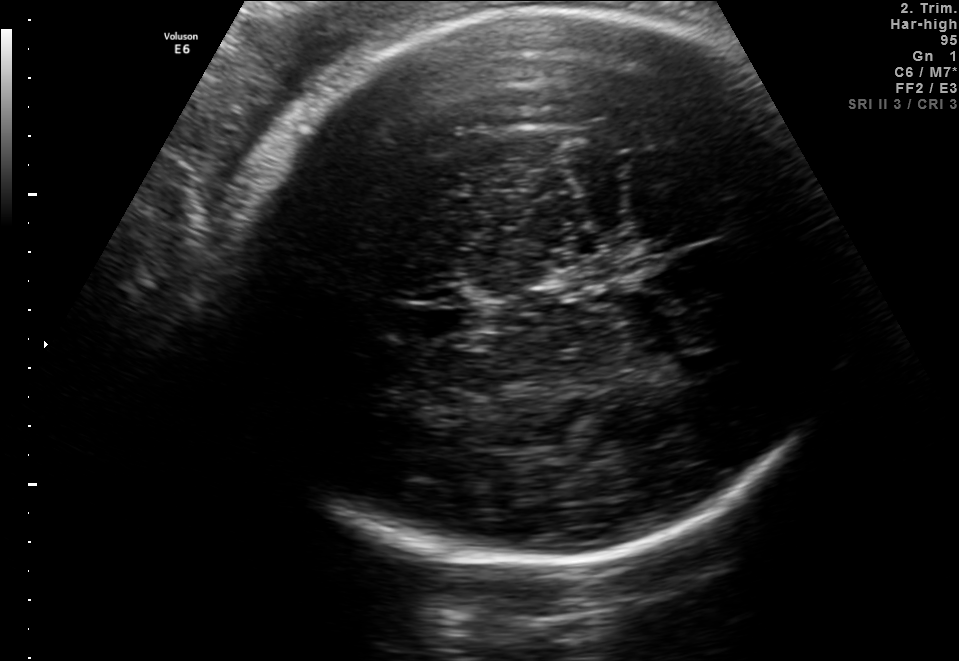
In this fetal brain, trans-thalamic plane, give bounding boxes for the head outline, cavum septum pellucidum (CSP), and lateral ventricle (LV), where visible.

Head: [234,6,845,563]
CSP: [402,302,483,342]